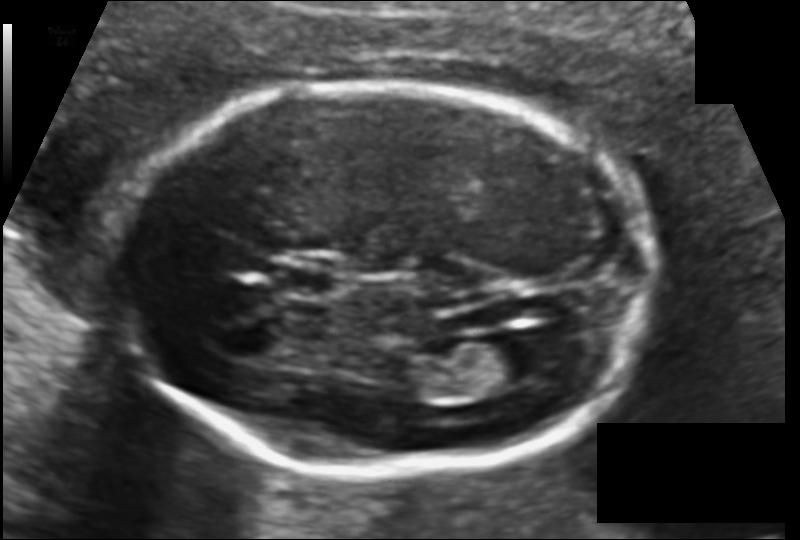
What is the fetal head circumference? Image width is 90.6 mm.

171.6 mm